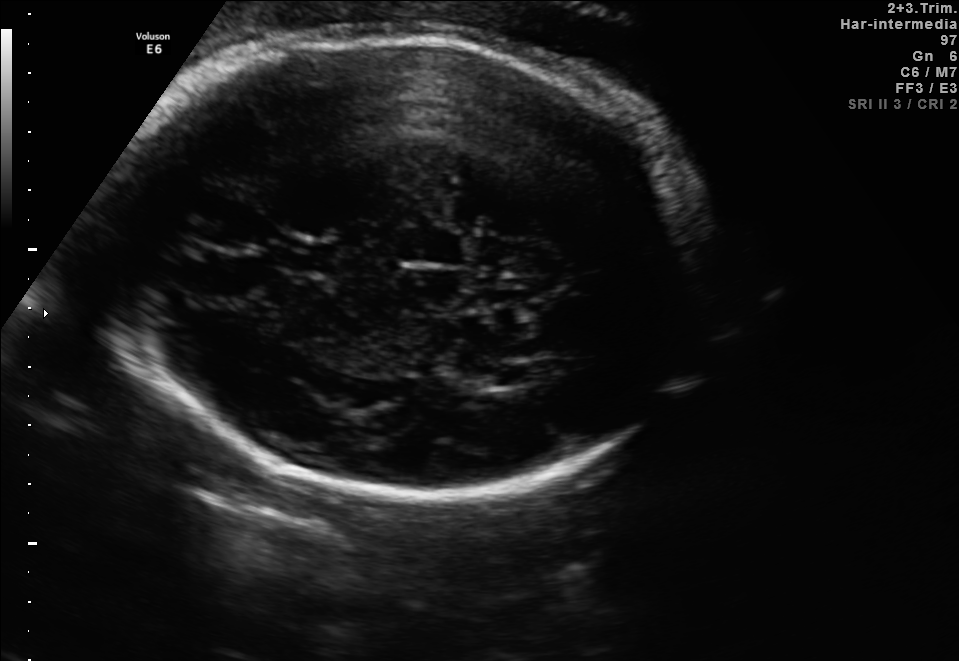
In this fetal brain, trans-ventricular plane, give the bounding box of the cavum septum pellucidum.

[274,239,338,274]